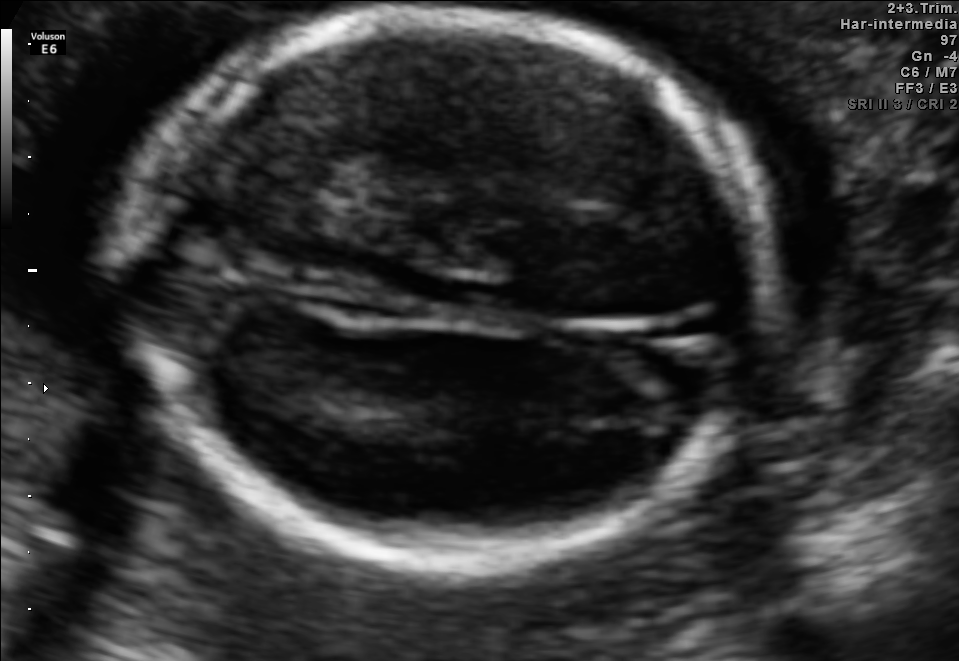
Fetal brain, trans-thalamic plane. Give [x1,y1,x2,y2] bounding boxes for each visible structure among: fetal head, CSP, LV.

Head: [130,16,763,555]